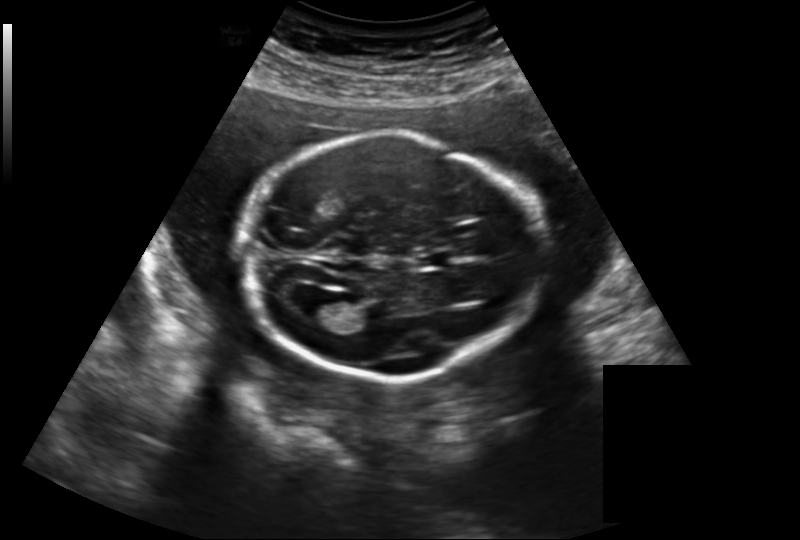
Fetal head ultrasound. Image width: 175.2 mm. Locate the fetal head.

Head: [241,133,542,381]